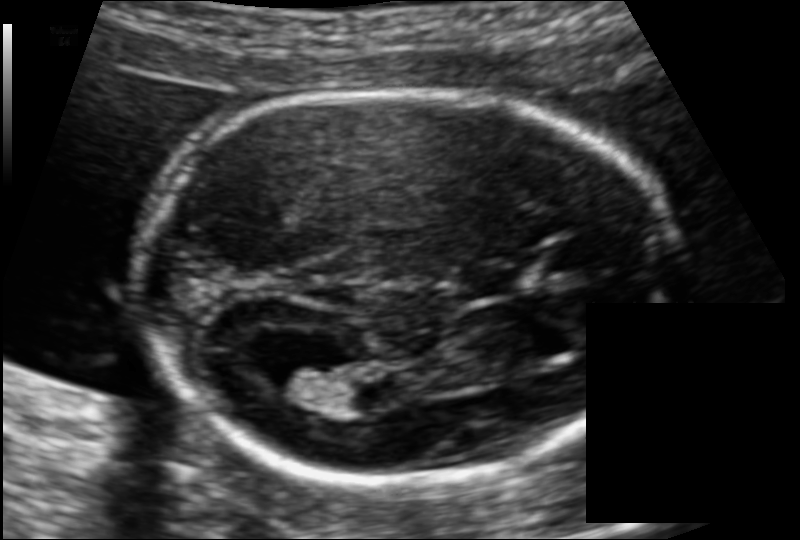
Fetal head ultrasound. Image width: 85.1 mm. Where is the cavum septum pellucidum?

CSP bounding box: [460,260,532,302]